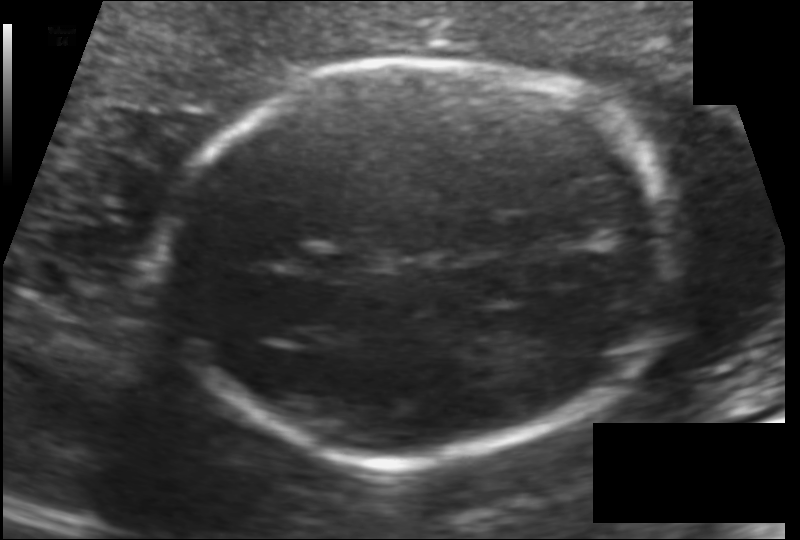
Estimate the fetal head circumference from this 2D ultrasound. Image width: 95.9 mm.

Head circumference: 176.9 mm.